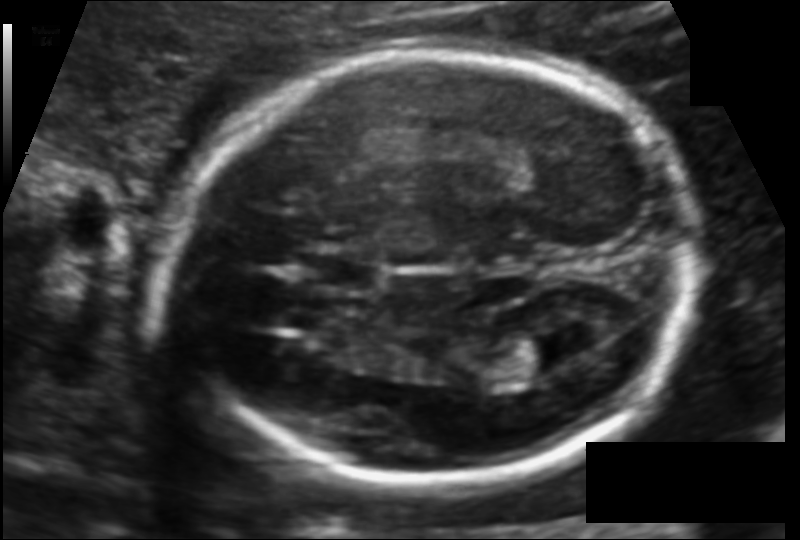
Fetal head ultrasound. Image width: 90.0 mm. Where is the lateral ventricle?

Lateral ventricle bounding box: [492,336,577,380]